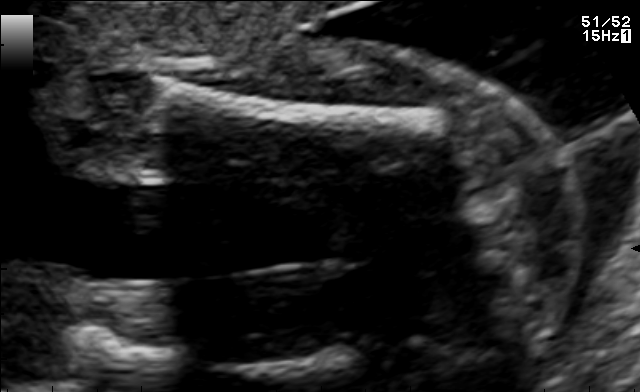
Identify the standard plane in this ultrasound image: fetal abdomen, fetal brain, fetal femur, fetal thorax, maternal cervix, or other. If it's fetal brain and one of the three standard brain planes (trans-thalamic, trans-cerebellum, trans-ventricular), name which.

Fetal femur